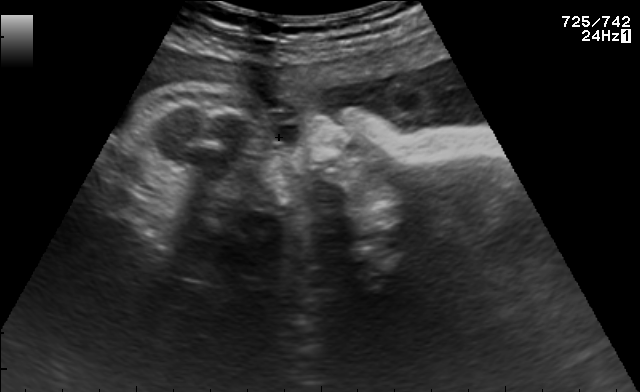
Classify this ultrasound image as one of these — fetal abdomen, fetal brain, fetal femur, fetal thorax, maternal cervix, or other. If it's fetal brain and one of the three standard brain planes (trans-thalamic, trans-cerebellum, trans-ventricular), name which.

Other